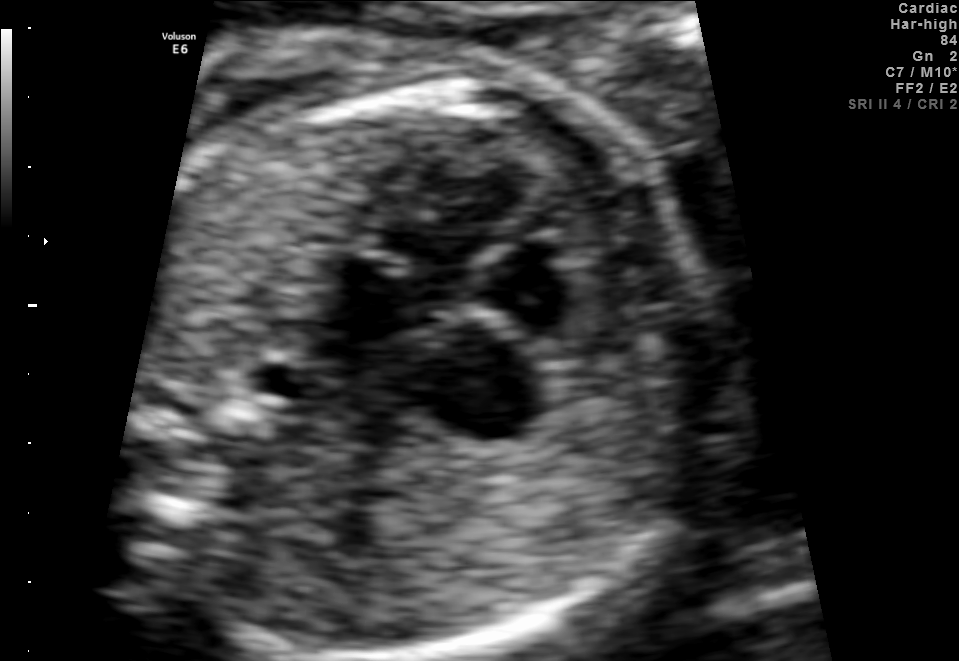
This is a 2D ultrasound frame. Does it show fetal abdomen, fetal brain, fetal femur, fetal thorax, maternal cervix, or other? If it's fetal brain and one of the three standard brain planes (trans-thalamic, trans-cerebellum, trans-ventricular), name which.

Fetal thorax